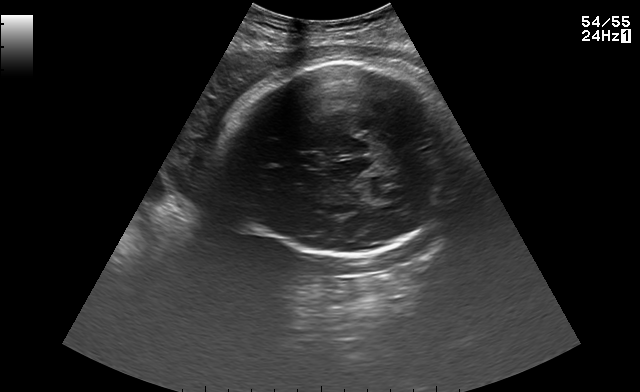
In this fetal brain, trans-thalamic plane, give bounding boxes for the head outline, cavum septum pellucidum (CSP), and lateral ventricle (LV), where visible.

Head: [226,62,455,255]
CSP: [293,154,317,167]